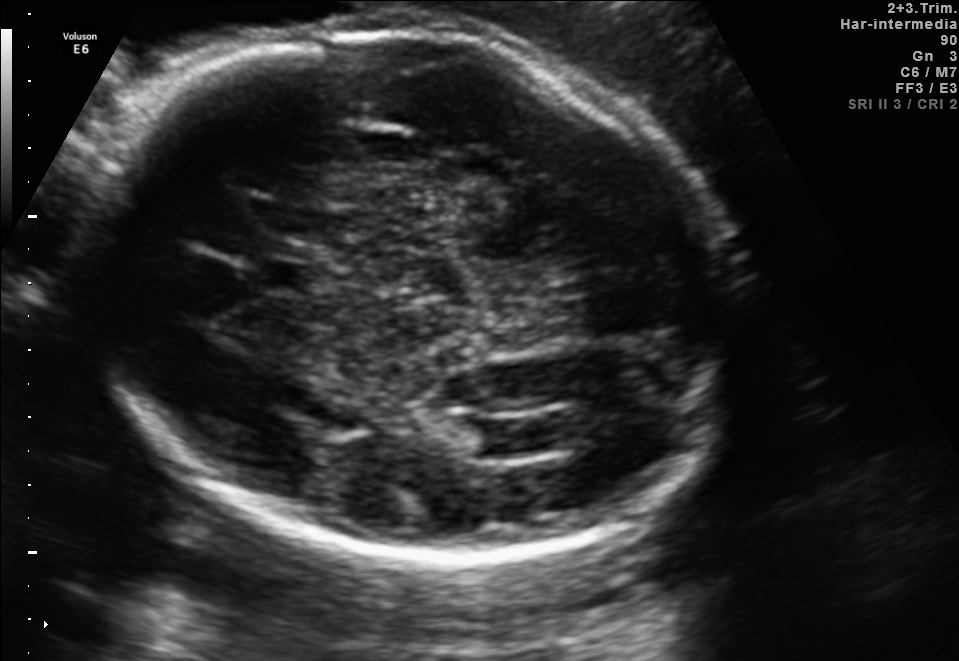
Fetal brain, trans-ventricular plane. Locate the fetal head.

Head: [67,17,760,570]